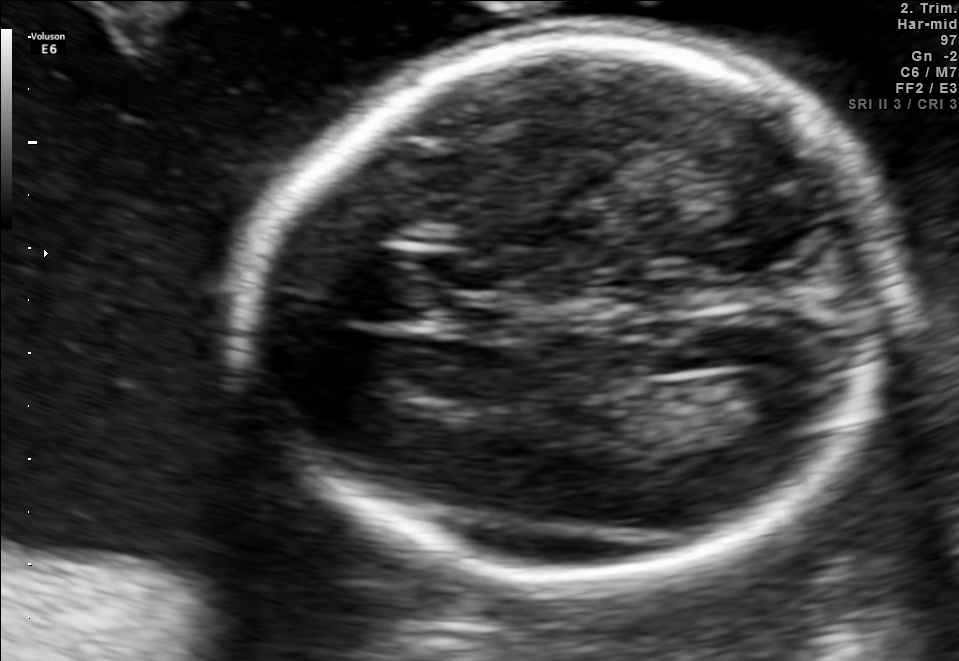
Fetal brain, trans-ventricular plane. Locate the fetal head and, if visible, the cavum septum pellucidum (CSP) and lateral ventricle (LV). Give bounding boxes as [x1,y1,x2,y2].

Head: [220,21,921,594]
CSP: [435,294,509,339]
Lateral ventricle: [731,360,818,428]